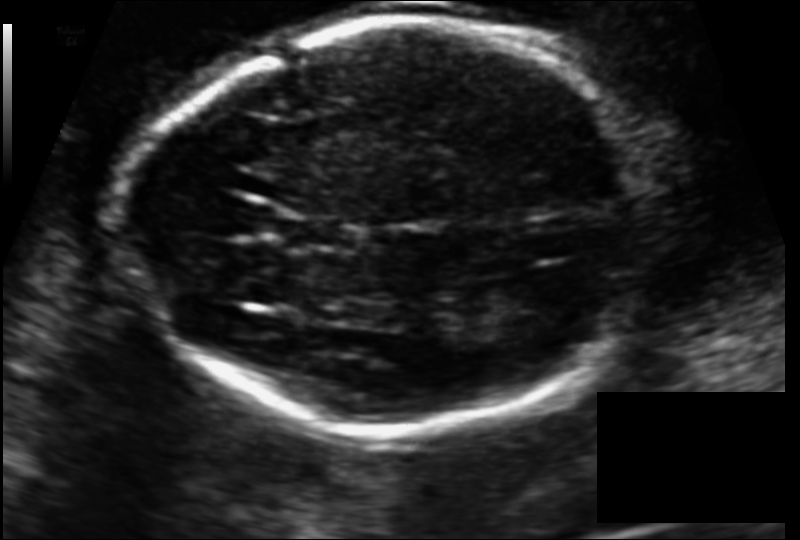
Fetal head ultrasound. Image width: 98.9 mm. Give [x1,y1,x2,y2] bounding boxes for each visible structure among: fetal head, CSP, LV.

Head: [128,19,652,433]
CSP: [283,218,355,248]